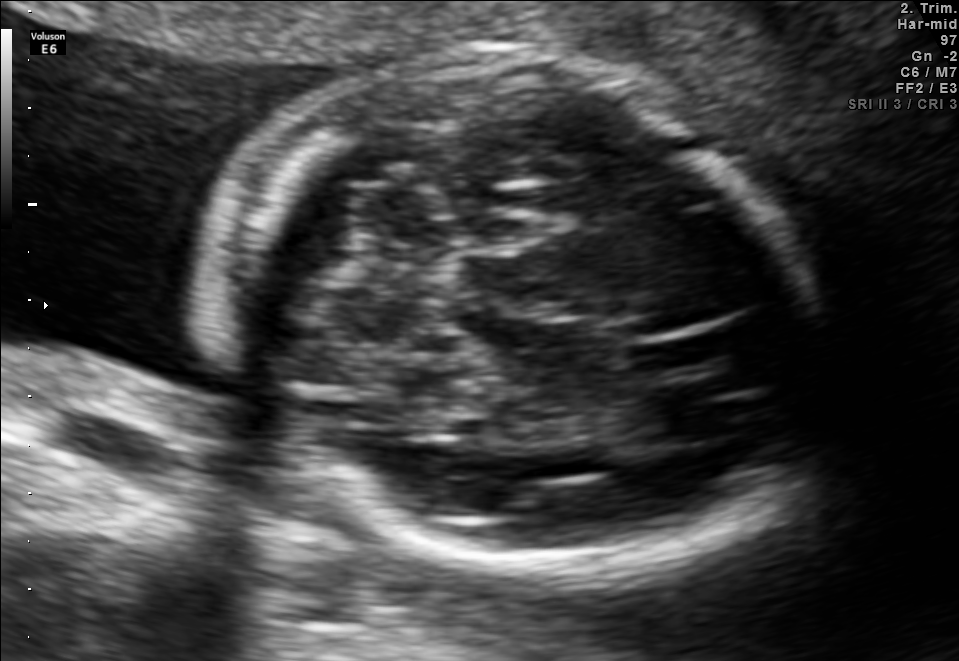
Fetal brain, trans-cerebellum plane. Locate the fetal head.

Head: [217,54,822,581]